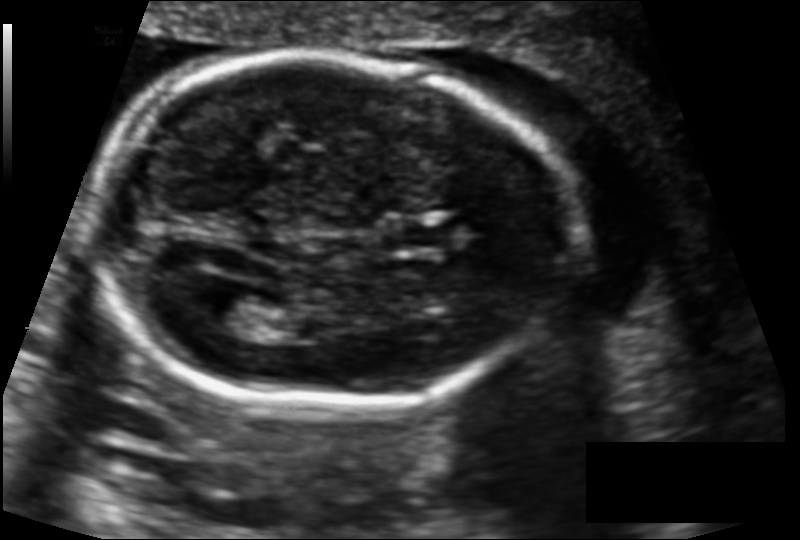
In this fetal head ultrasound, give the bounding box of the fetal head. Image width: 97.4 mm.

[91,55,576,407]